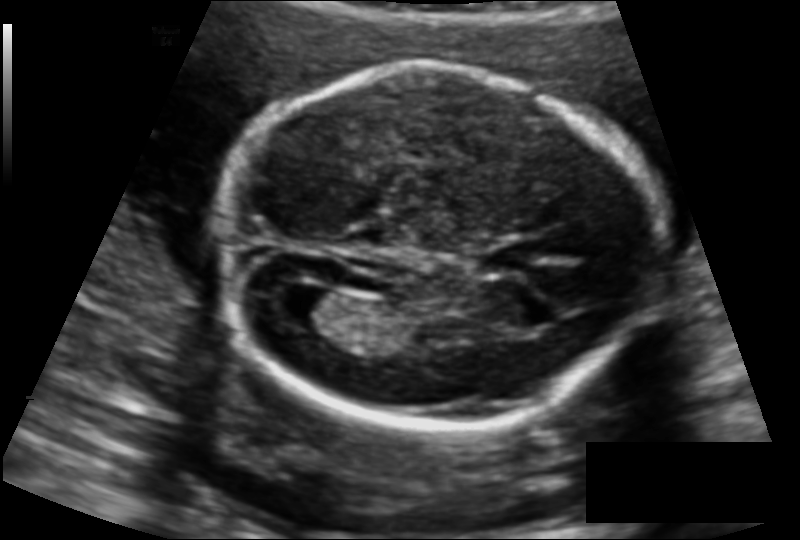
Fetal head ultrasound. Image width: 101.8 mm. Where is the lateral ventricle?

Lateral ventricle bounding box: [269,275,348,338]